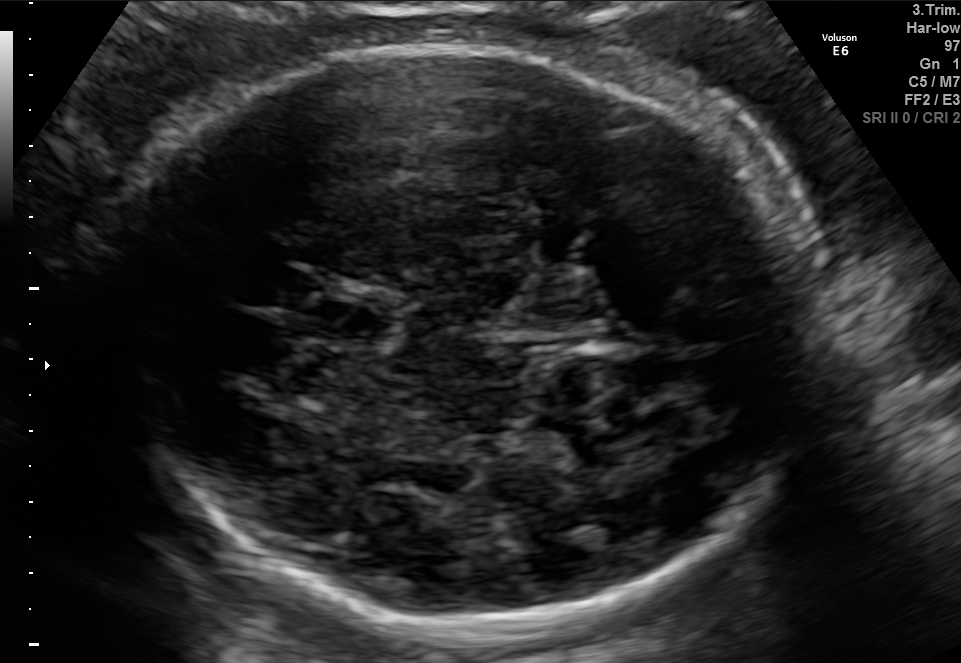
Fetal brain, trans-thalamic plane. Give [x1,y1,x2,y2] bounding boxes for each visible structure among: fetal head, CSP, LV.

Head: [124,43,803,634]
CSP: [323,300,390,347]